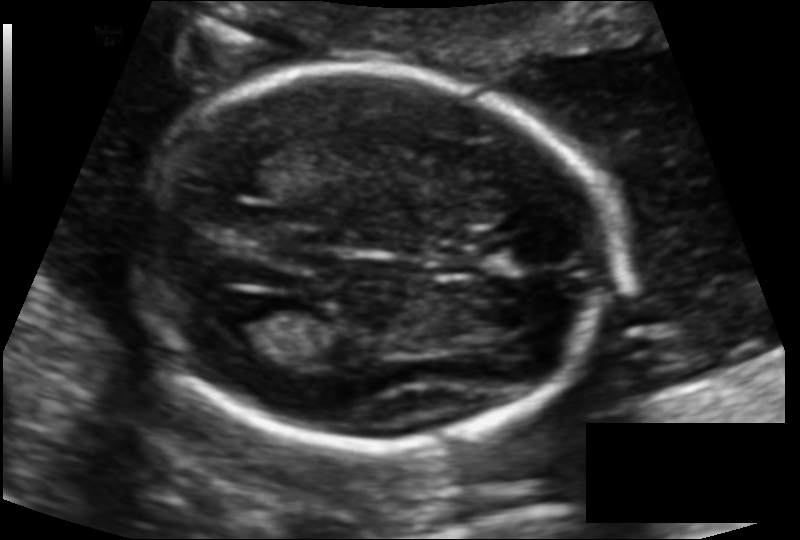
Fetal head ultrasound. Image width: 93.4 mm. Locate the lateral ventricle.

Lateral ventricle: [216,293,298,354]